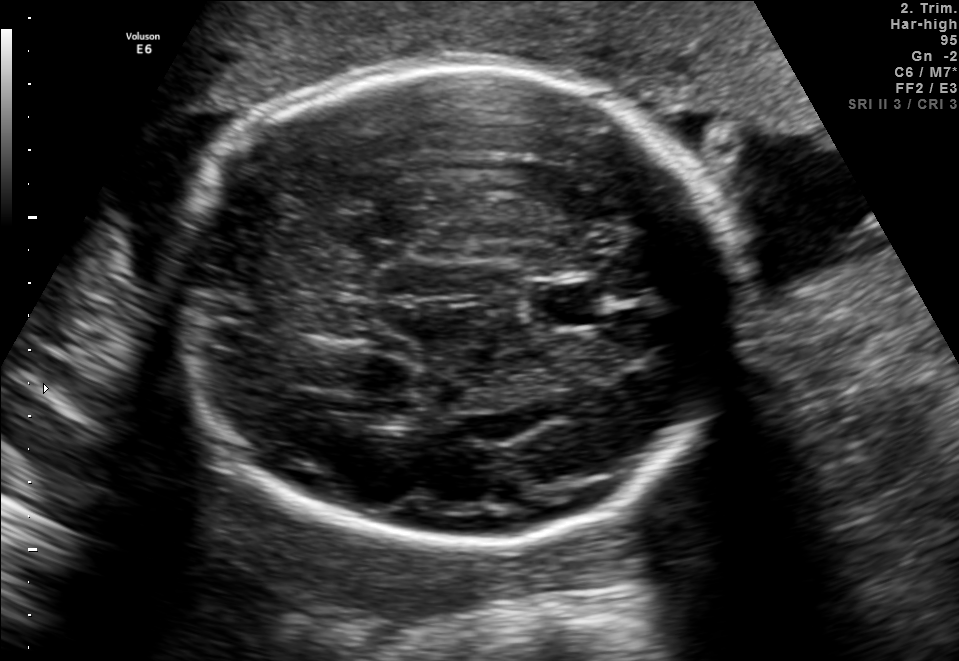
In this fetal brain, trans-thalamic plane, give the bounding box of the fetal head.

[174,64,731,547]